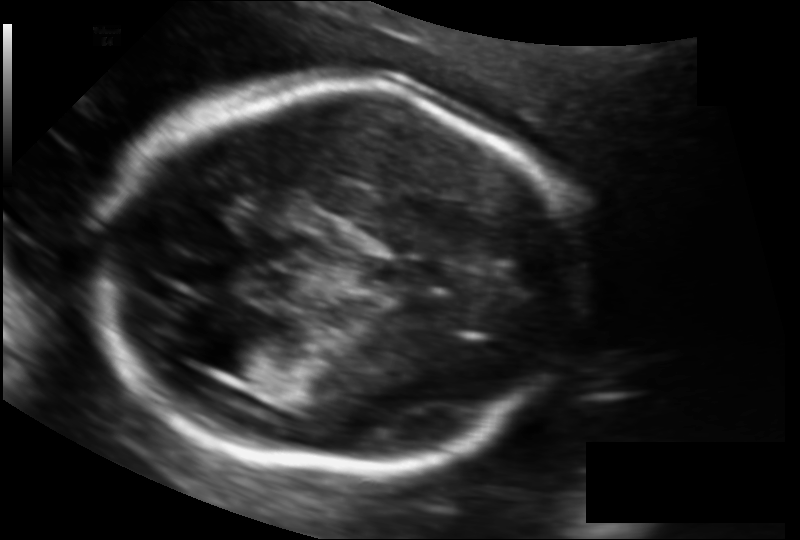
What is the fetal head circumference? Image width is 96.6 mm.

169.3 mm